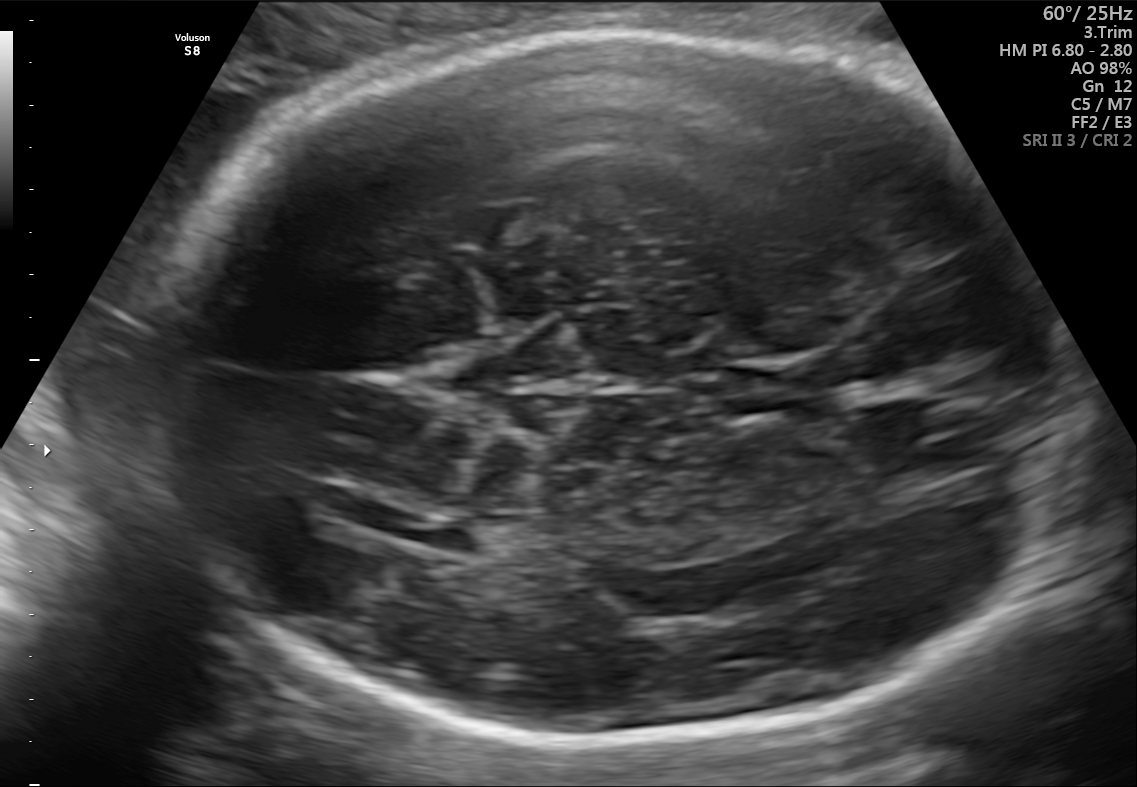
In this fetal brain, trans-ventricular plane, give the bounding box of the cavum septum pellucidum.

[731,369,805,416]